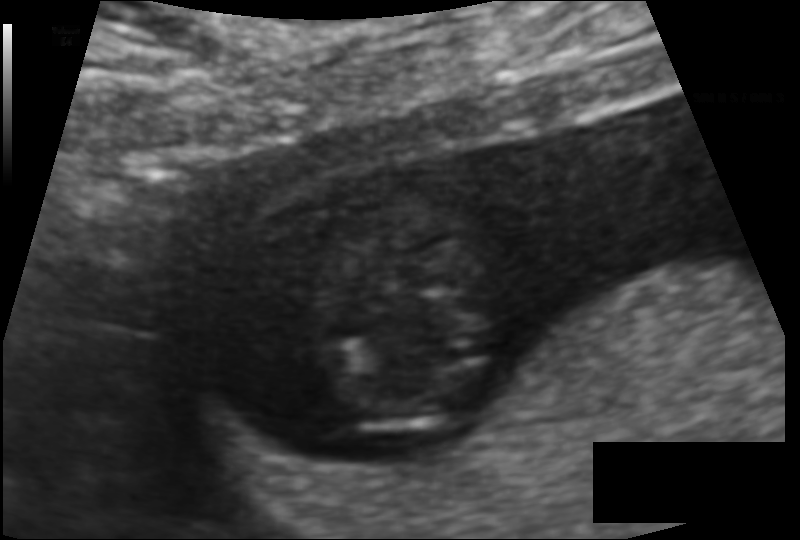
Fetal head ultrasound. Image width: 75.5 mm. Locate the fetal head.

Head: [308,199,504,435]